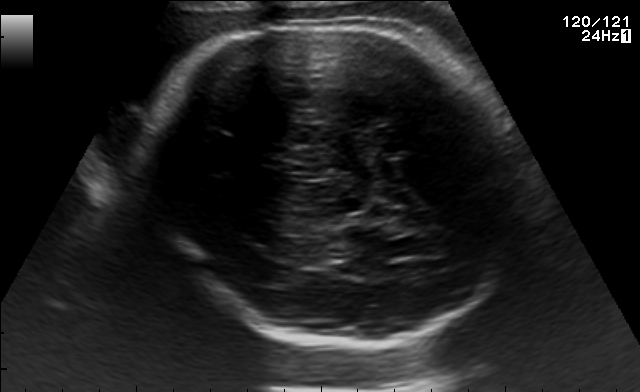
Fetal brain, trans-thalamic plane. Locate the fetal head and, if visible, the cavum septum pellucidum (CSP) and lateral ventricle (LV). Give bounding boxes as [x1,y1,x2,y2].

Head: [153,19,526,347]